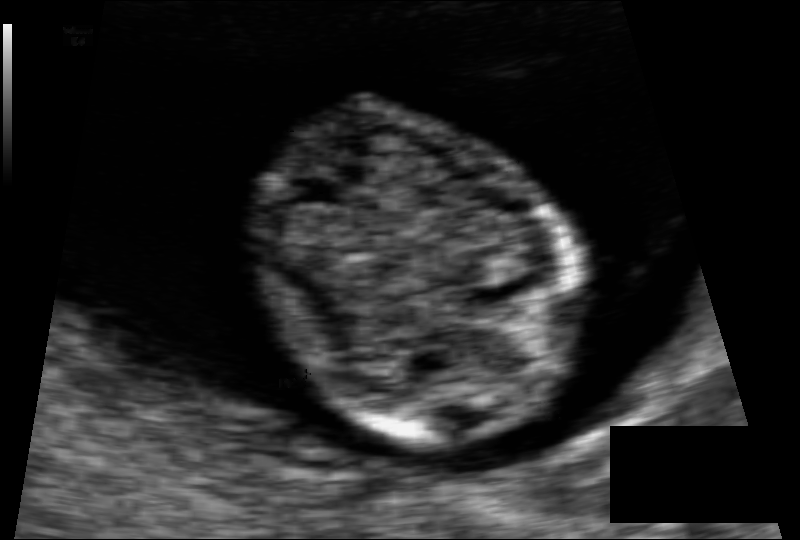
Fetal head ultrasound. Image width: 49.5 mm. Locate the fetal head and, if visible, the cavum septum pellucidum (CSP) and lateral ventricle (LV). Give bounding boxes as [x1,y1,x2,y2].

Head: [251,99,576,438]